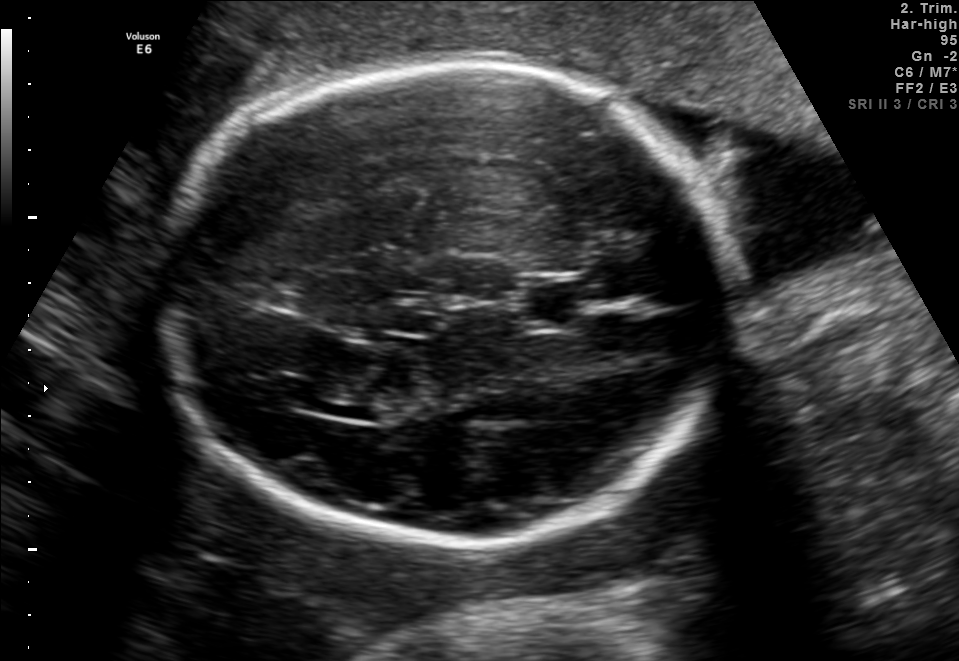
Fetal brain, trans-thalamic plane. Locate the fetal head and, if visible, the cavum septum pellucidum (CSP) and lateral ventricle (LV). Give bounding boxes as [x1,y1,x2,y2].

Head: [161,58,726,545]
CSP: [522,280,583,327]
Lateral ventricle: [281,377,386,423]